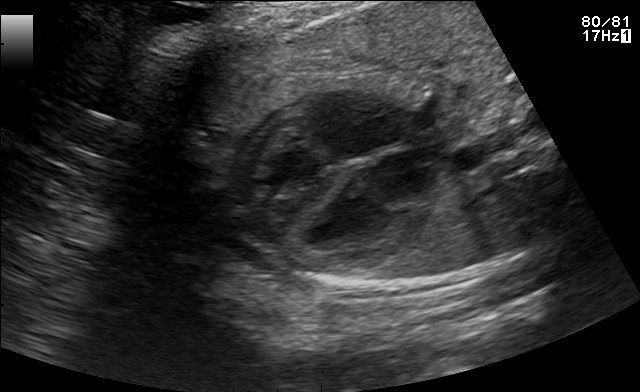
Which standard ultrasound plane is shown: fetal abdomen, fetal brain, fetal femur, fetal thorax, maternal cervix, or other? If it's fetal brain and one of the three standard brain planes (trans-thalamic, trans-cerebellum, trans-ventricular), name which.

Fetal thorax